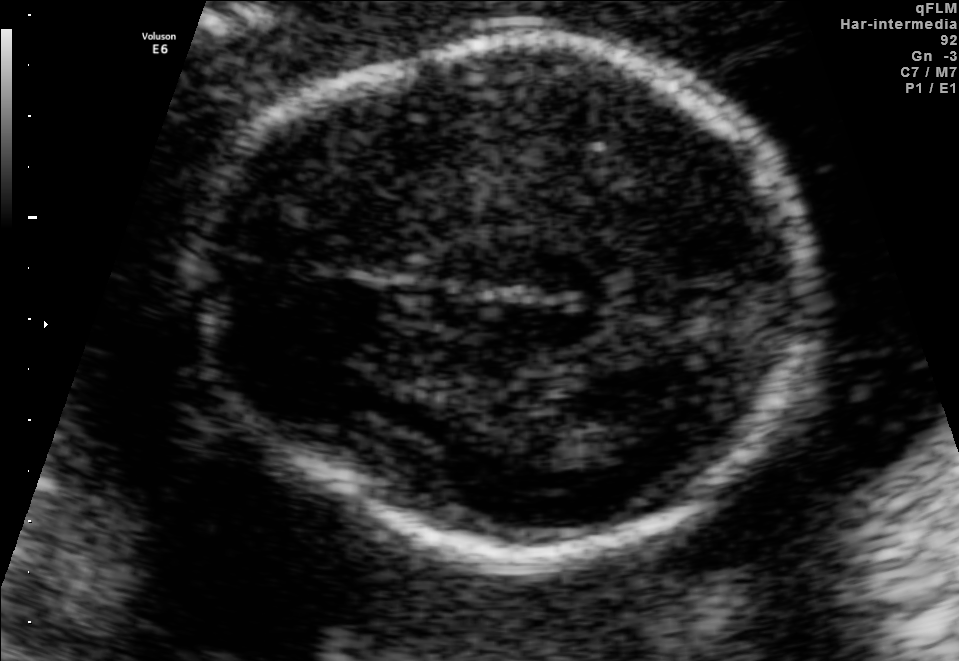
In this fetal brain, trans-thalamic plane, give the bounding box of the fetal head.

[201,39,810,554]